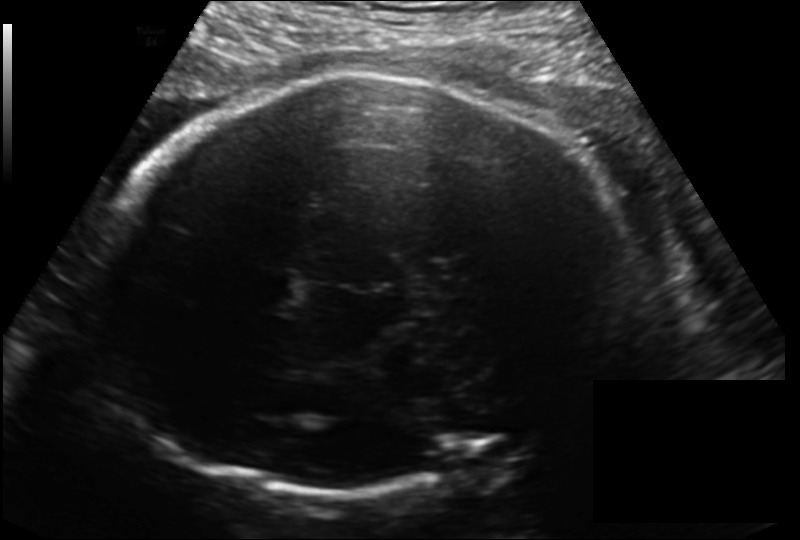
From this fetal ultrasound, estimate the head circumference (image width 158.6 mm).

Head circumference: 300.4 mm.